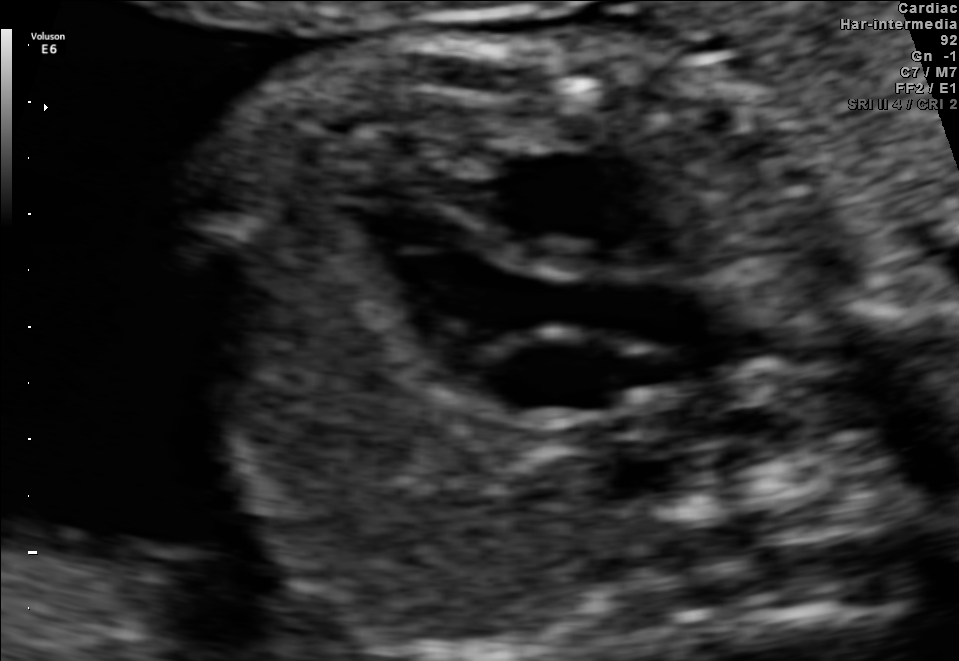
Which standard ultrasound plane is shown: fetal abdomen, fetal brain, fetal femur, fetal thorax, maternal cervix, or other? If it's fetal brain and one of the three standard brain planes (trans-thalamic, trans-cerebellum, trans-ventricular), name which.

Other